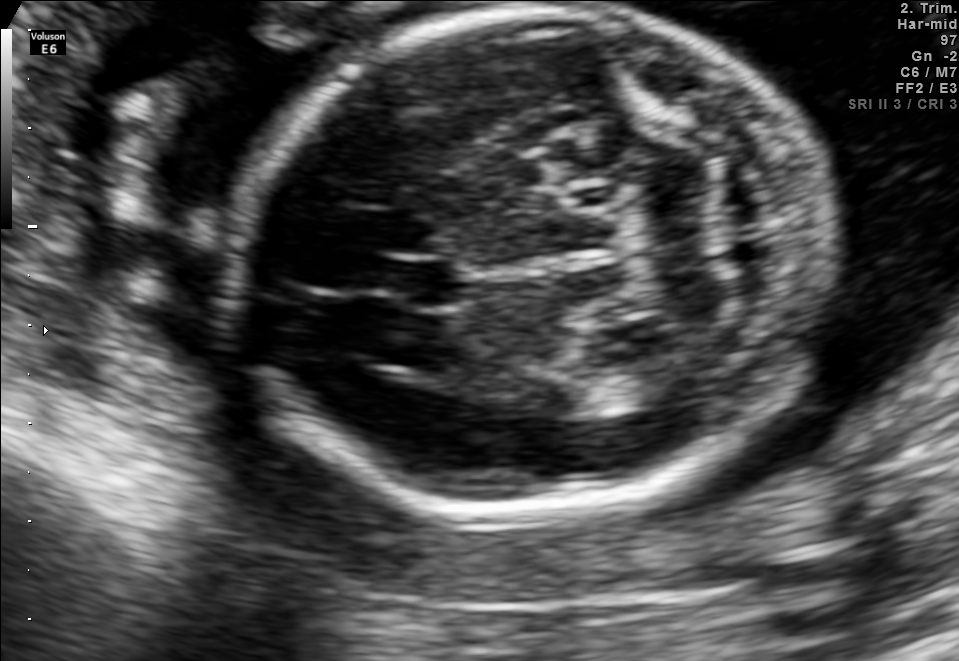
Identify the standard plane in this ultrasound image: fetal abdomen, fetal brain, fetal femur, fetal thorax, maternal cervix, or other. If it's fetal brain and one of the three standard brain planes (trans-thalamic, trans-cerebellum, trans-ventricular), name which.

Fetal brain (trans-cerebellum plane)